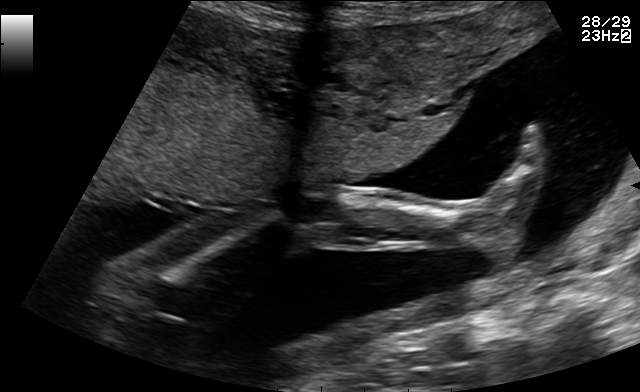
This is a 2D ultrasound frame. Does it show fetal abdomen, fetal brain, fetal femur, fetal thorax, maternal cervix, or other? If it's fetal brain and one of the three standard brain planes (trans-thalamic, trans-cerebellum, trans-ventricular), name which.

Fetal femur